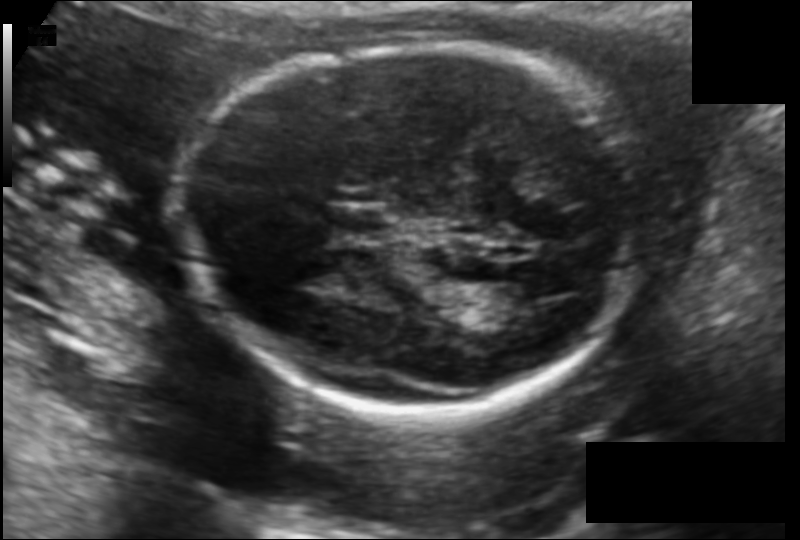
Fetal head ultrasound. Image width: 98.5 mm. Where is the fetal head?

Head bounding box: [186,46,634,414]